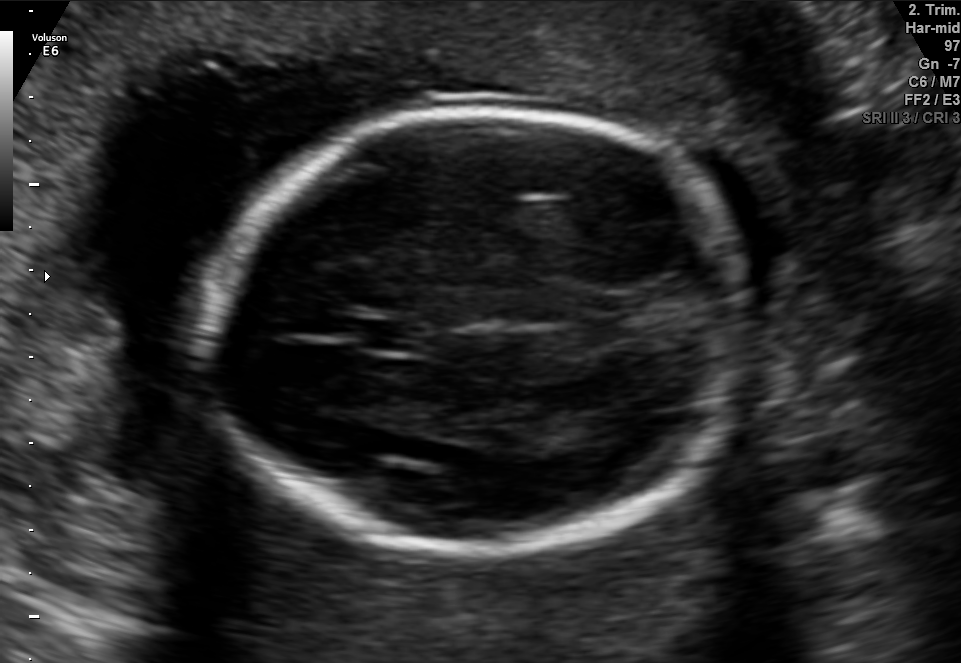
Fetal brain, trans-thalamic plane. Locate the fetal head.

Head: [208,107,751,558]